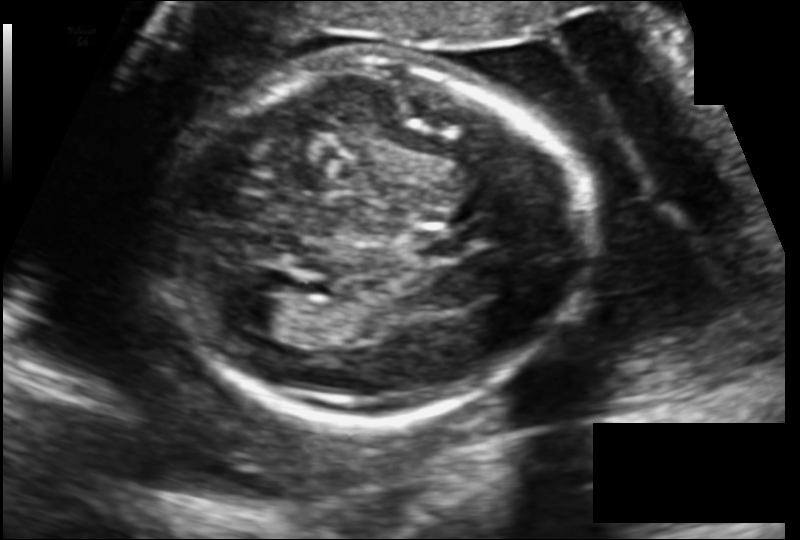
What is the fetal head circumference? Image width is 110.0 mm.

174.6 mm